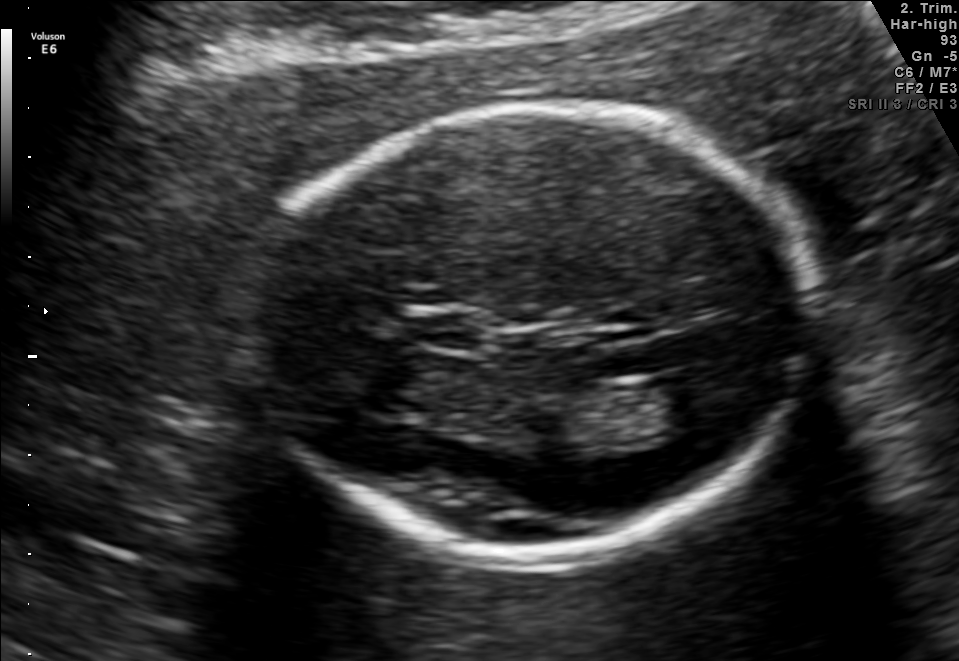
Fetal brain, trans-thalamic plane. Locate the lateral ventricle.

Lateral ventricle: [604,370,714,444]